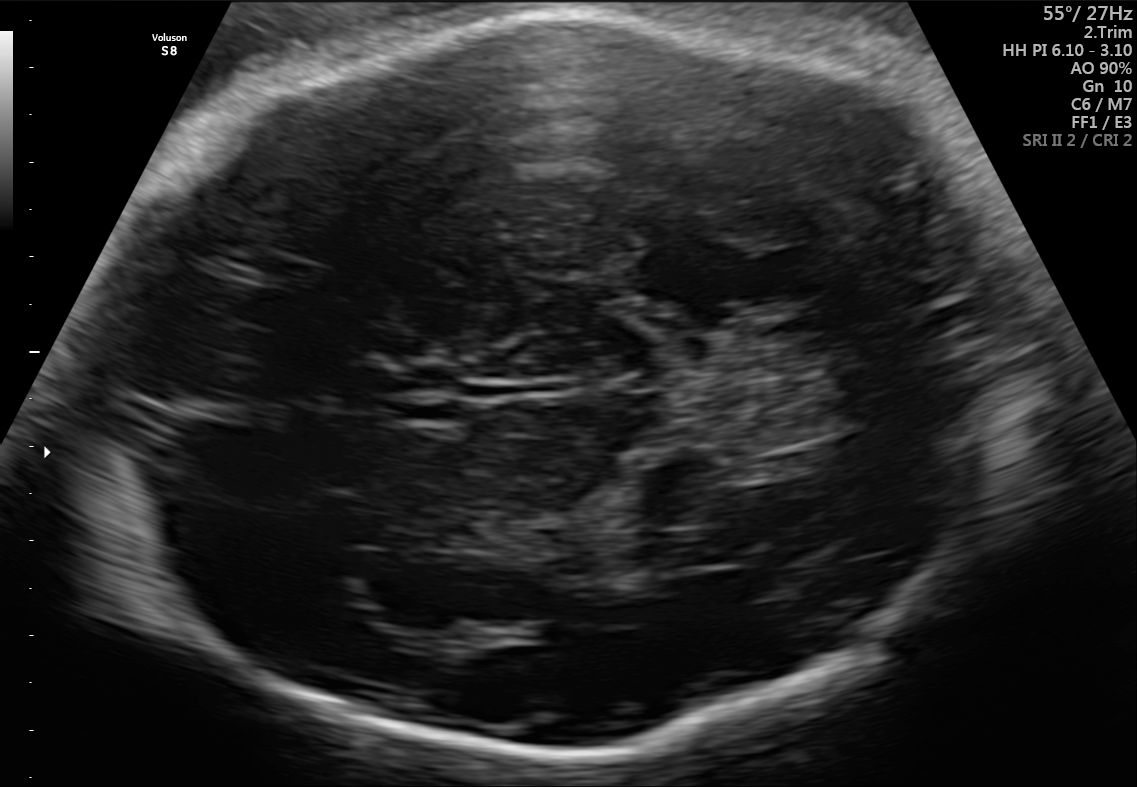
Fetal brain, trans-thalamic plane. Where is the fetal head?

Head bounding box: [91,17,1005,758]